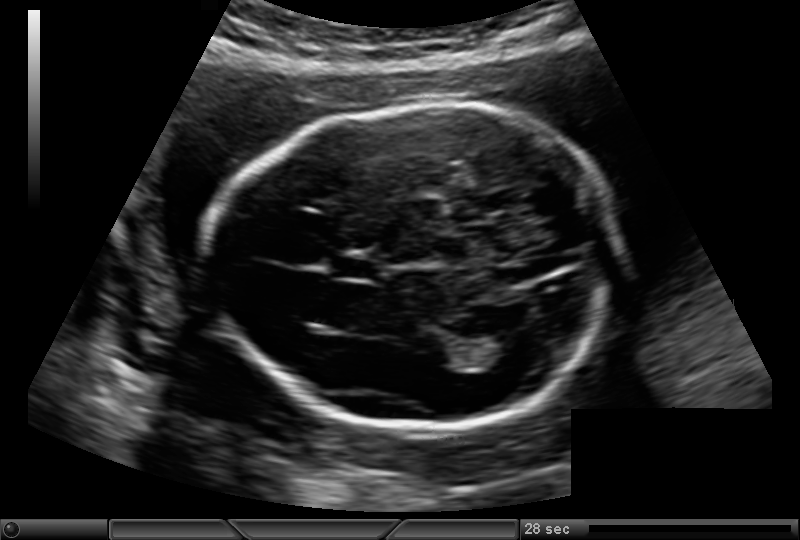
In this fetal head ultrasound, give bounding boxes for the head outline, cavum septum pellucidum (CSP), and lateral ventricle (LV), where visible. Image width: 117.2 mm.

Head: [209,107,616,430]
CSP: [331,255,377,282]